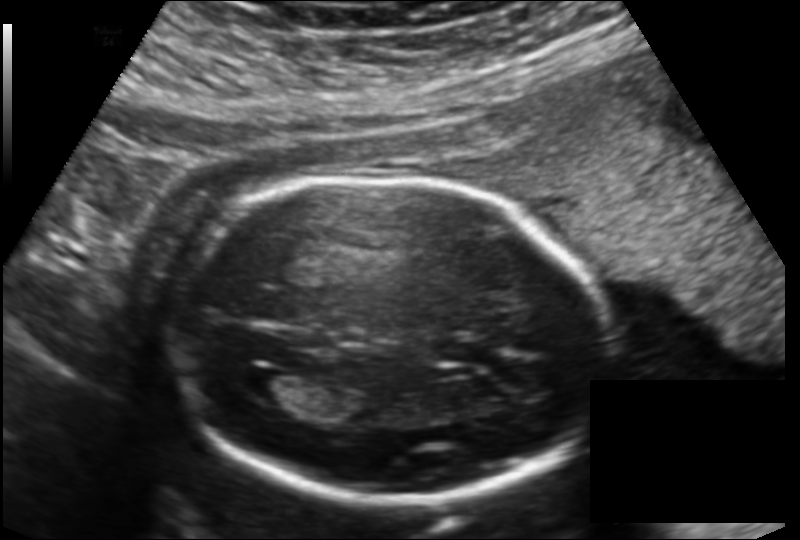
Fetal head ultrasound. Image width: 120.4 mm. Where is the lateral ventricle?

Lateral ventricle bounding box: [232,363,302,409]